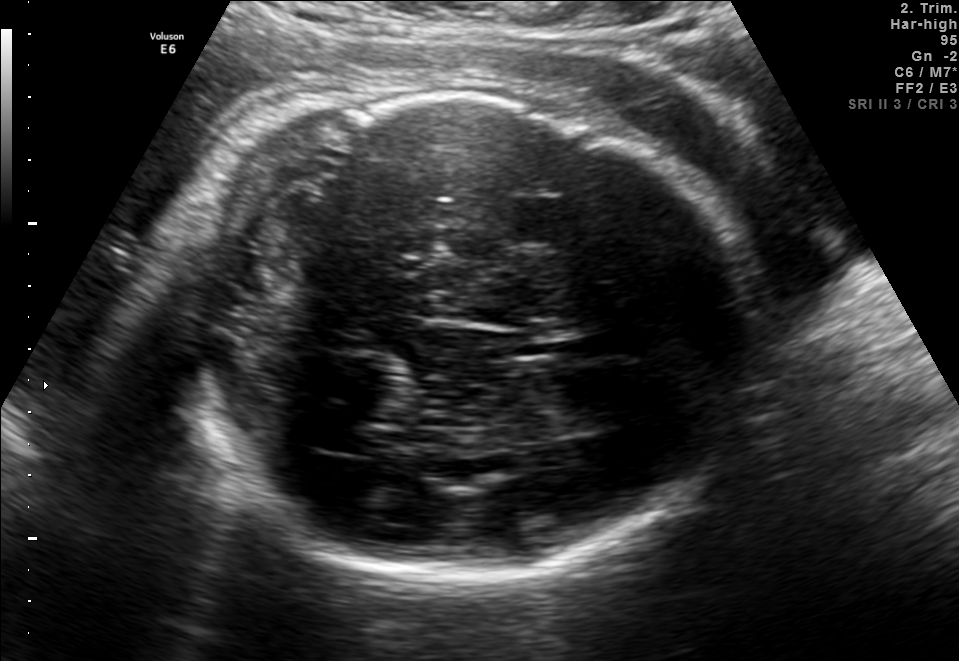
Fetal brain, trans-thalamic plane. Give [x1,y1,x2,y2] bounding boxes for each visible structure among: fetal head, CSP, LV.

Head: [147,93,768,576]